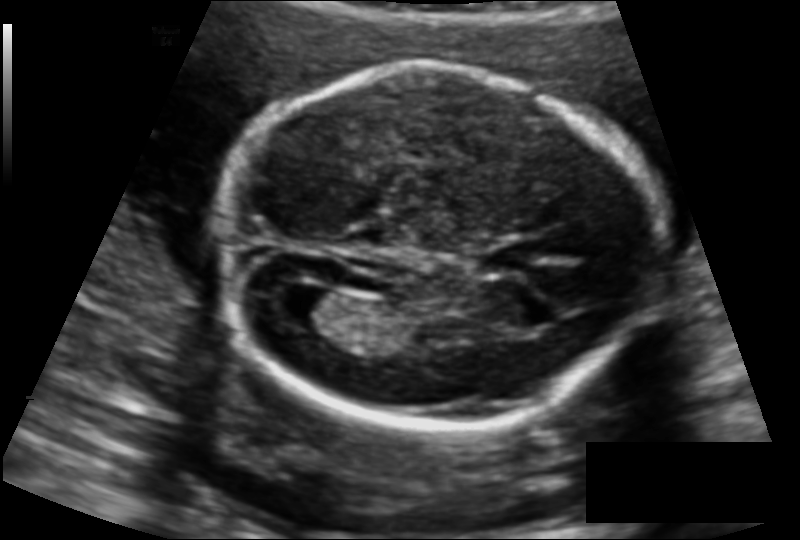
Fetal head ultrasound. Image width: 101.8 mm. Locate the fetal head and, if visible, the cavum septum pellucidum (CSP) and lateral ventricle (LV). Give bounding boxes as [x1,y1,x2,y2].

Head: [220,64,650,427]
CSP: [484,242,539,274]
Lateral ventricle: [269,275,348,338]